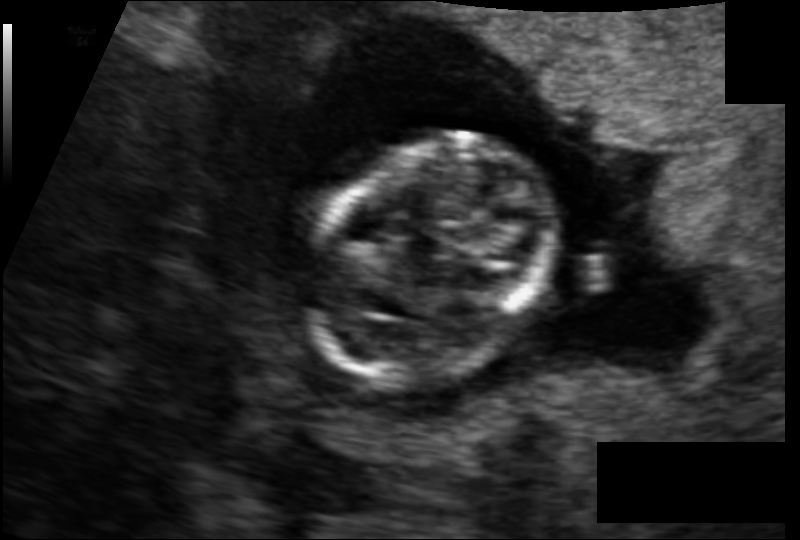
In this fetal head ultrasound, give bounding boxes for the head outline, cavum septum pellucidum (CSP), and lateral ventricle (LV), where visible. Image width: 77.6 mm.

Head: [291,134,557,378]